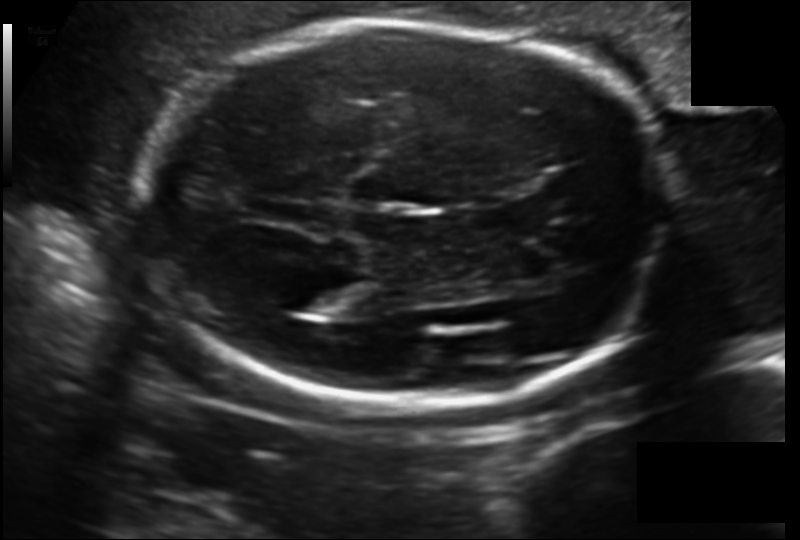
What is the fetal head circumference? Image width is 121.4 mm.

223.5 mm